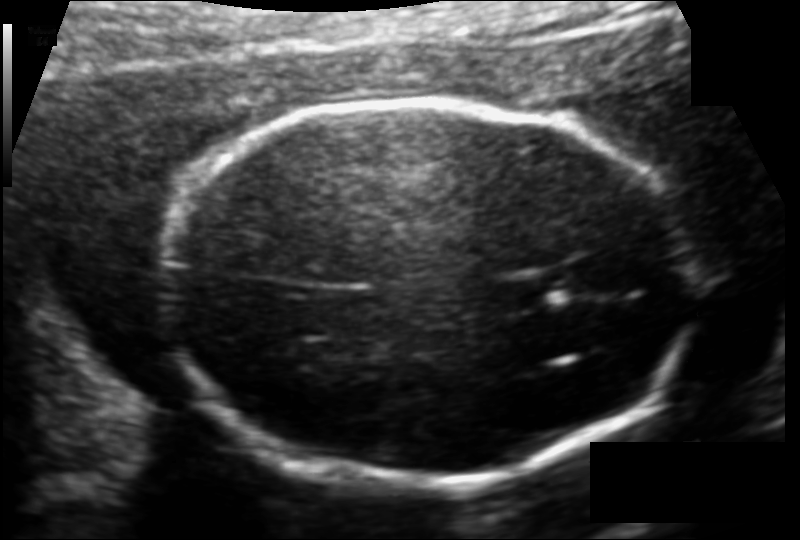
Measure the fetal head circumference shown in this ultrasound image. Image width: 95.0 mm.

Head circumference: 176.5 mm.